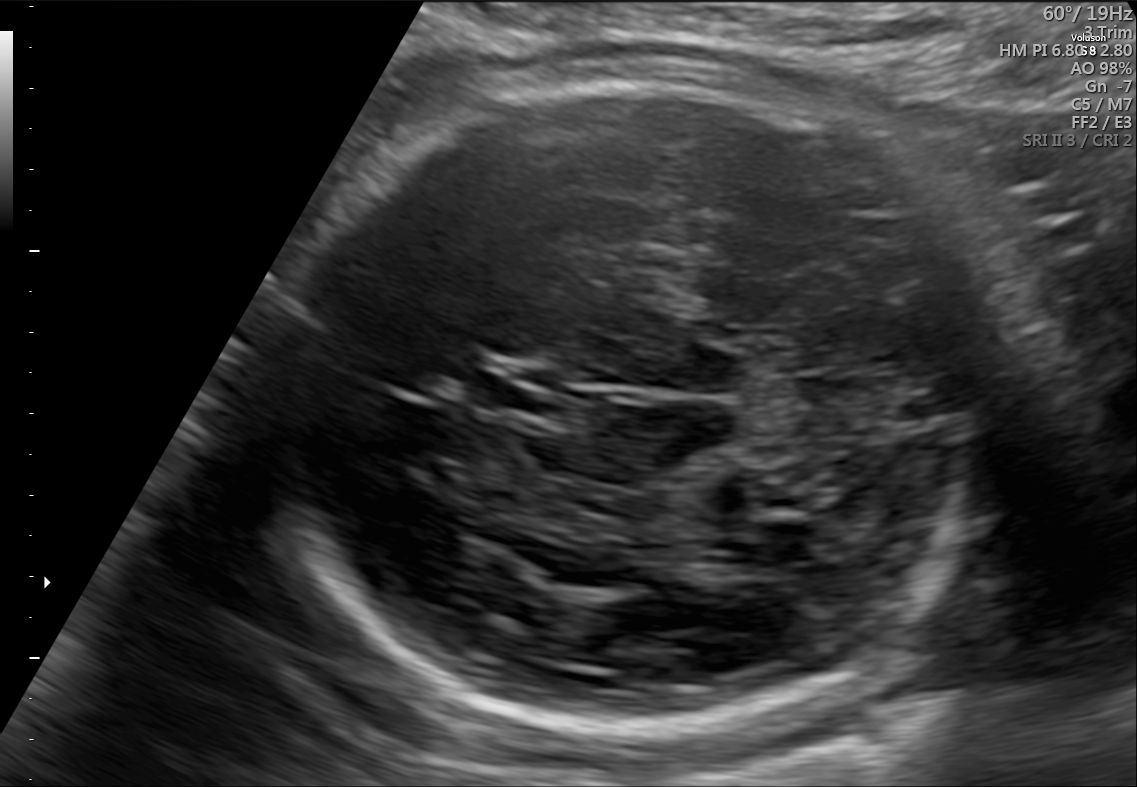
Fetal brain, trans-cerebellum plane. Give [x1,y1,x2,y2] bounding boxes for each visible structure among: fetal head, CSP, LV.

Head: [268,74,983,727]
CSP: [459,366,552,422]